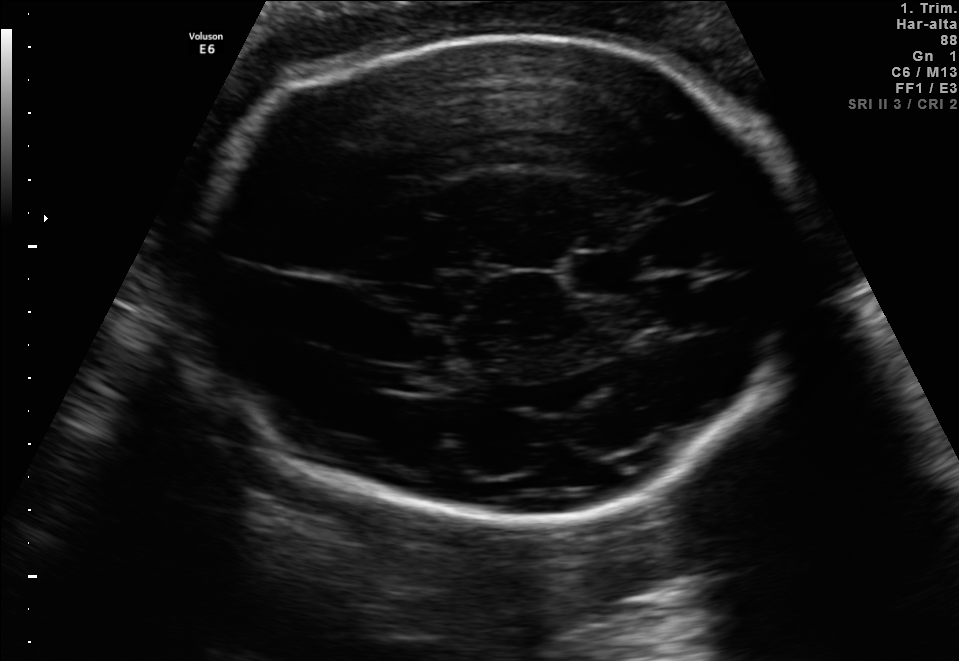
Fetal brain, trans-thalamic plane. Locate the cavum septum pellucidum.

CSP: [574,254,638,292]